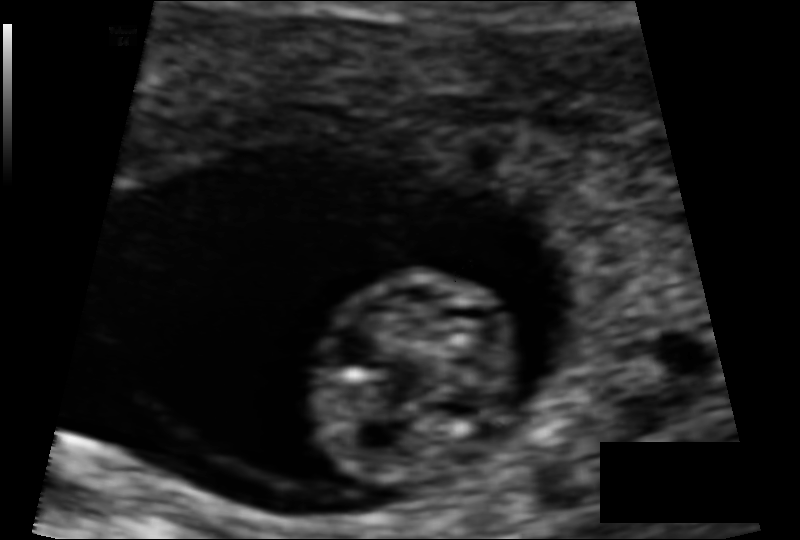
In this fetal head ultrasound, give the bounding box of the fetal head. Image width: 55.3 mm.

[310,269,523,485]